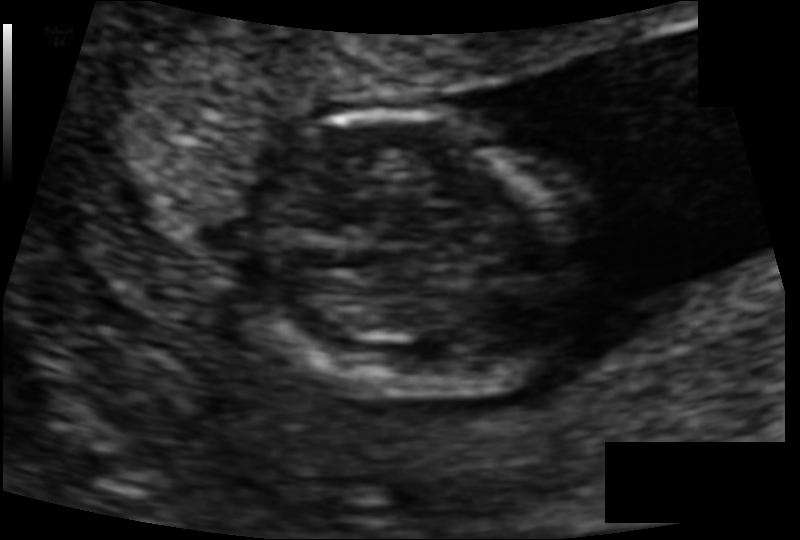
Fetal head ultrasound. Image width: 62.1 mm. Locate the fetal head.

Head: [247,114,596,399]